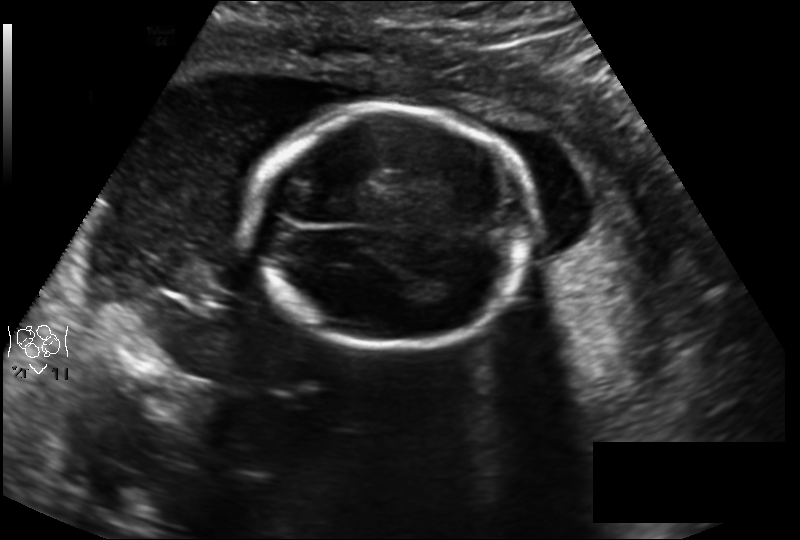
Estimate the fetal head circumference from this 2D ultrasound.

Head circumference: 165.8 mm (image width 155.0 mm).